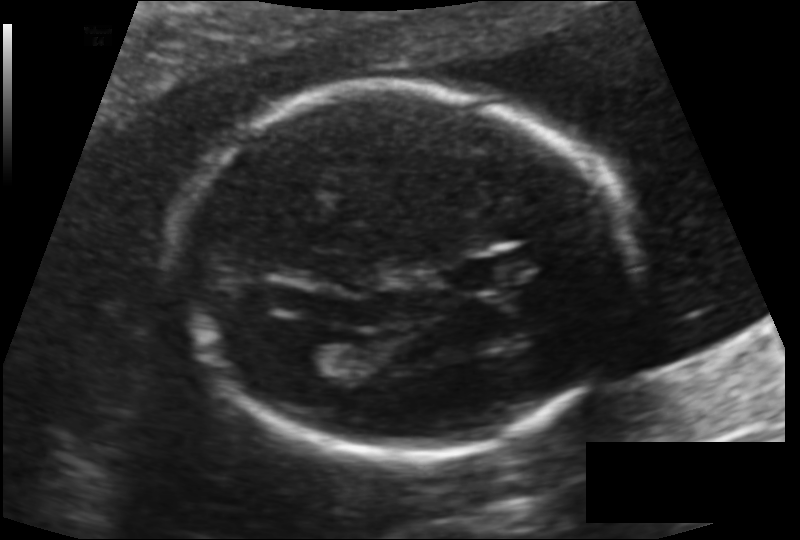
Fetal head ultrasound. Image width: 104.6 mm. Where is the cavum septum pellucidum?

CSP bounding box: [445,252,521,297]